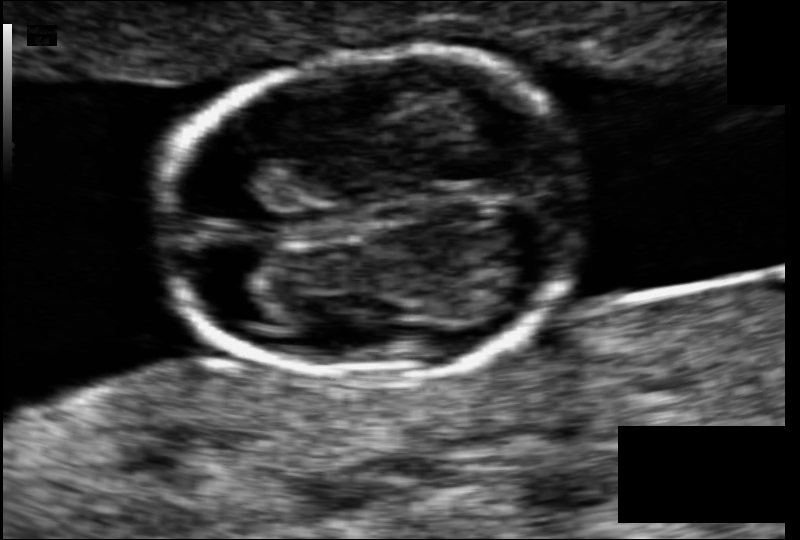
Fetal head ultrasound. Image width: 50.6 mm. Locate the fetal head and, if visible, the cavum septum pellucidum (CSP) and lateral ventricle (LV). Give bounding boxes as [x1,y1,x2,y2].

Head: [158,52,586,378]